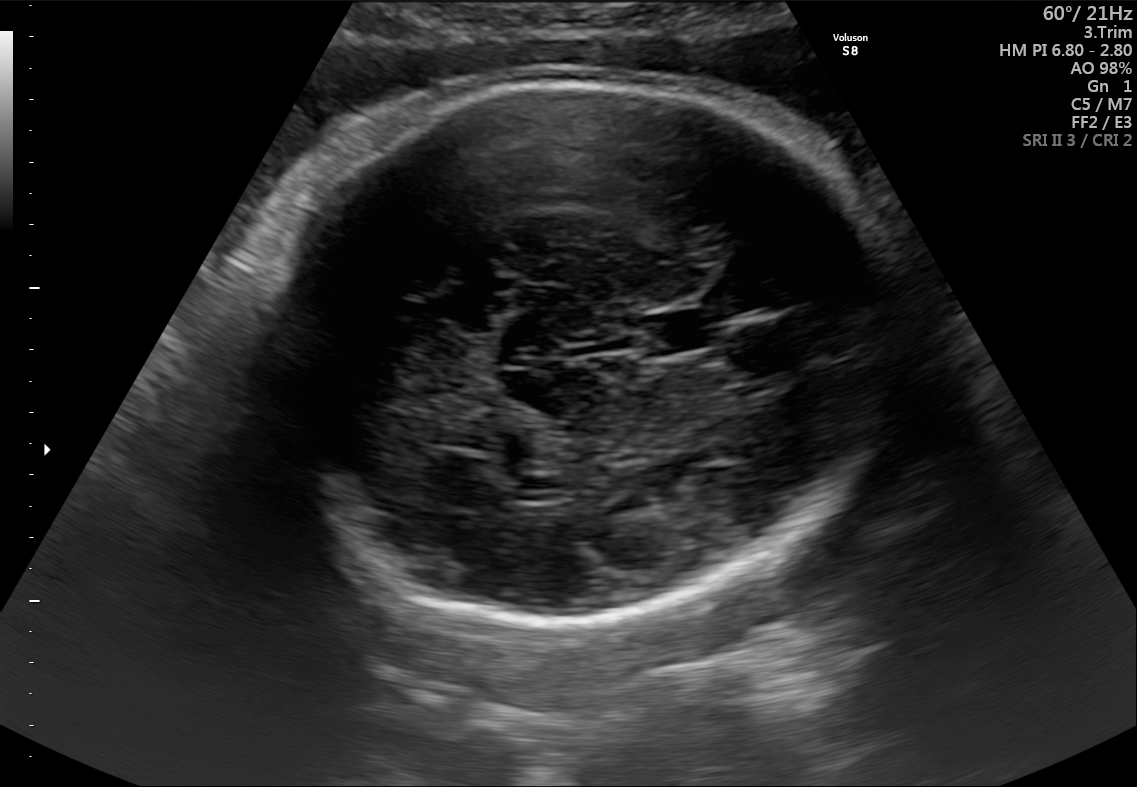
In this fetal brain, trans-thalamic plane, give bounding boxes for the head outline, cavum septum pellucidum (CSP), and lateral ventricle (LV), where visible.

Head: [263,75,916,614]
CSP: [641,302,731,359]